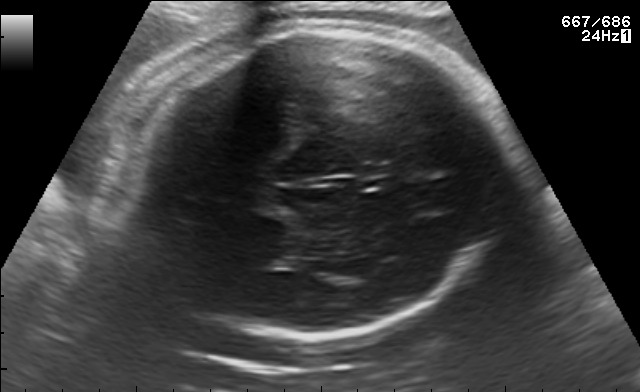
In this fetal brain, trans-thalamic plane, give bounding boxes for the head outline, cavum septum pellucidum (CSP), and lateral ventricle (LV), where visible.

Head: [119,26,508,336]